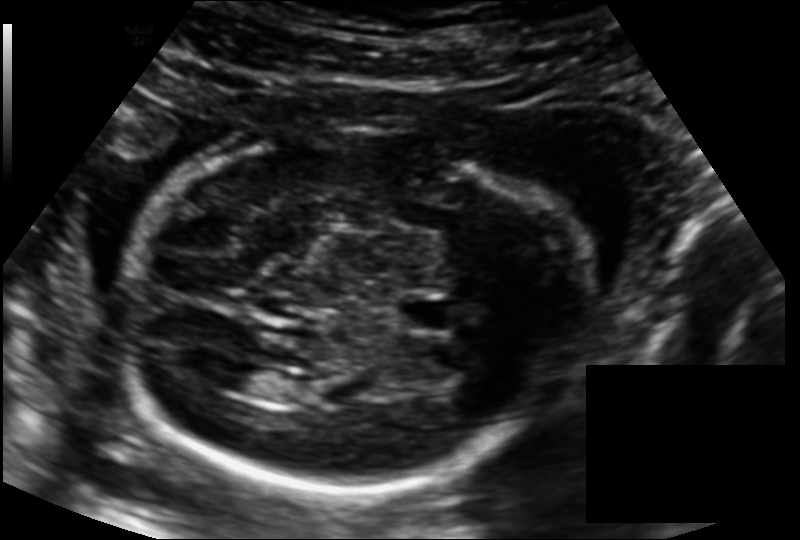
Estimate the fetal head circumference from this 2D ultrasound. Image width: 111.3 mm.

Head circumference: 186.9 mm.